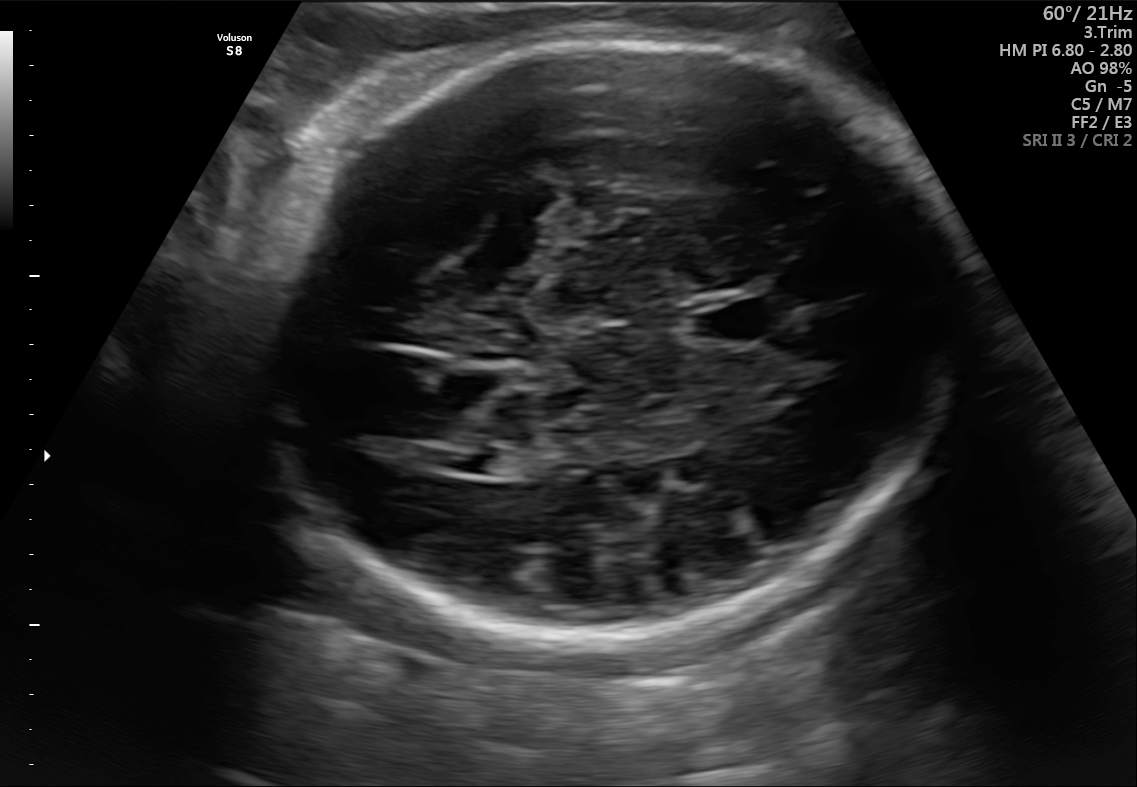
Fetal brain, trans-ventricular plane. Where is the cavum septum pellucidum?

CSP bounding box: [690,304,765,341]